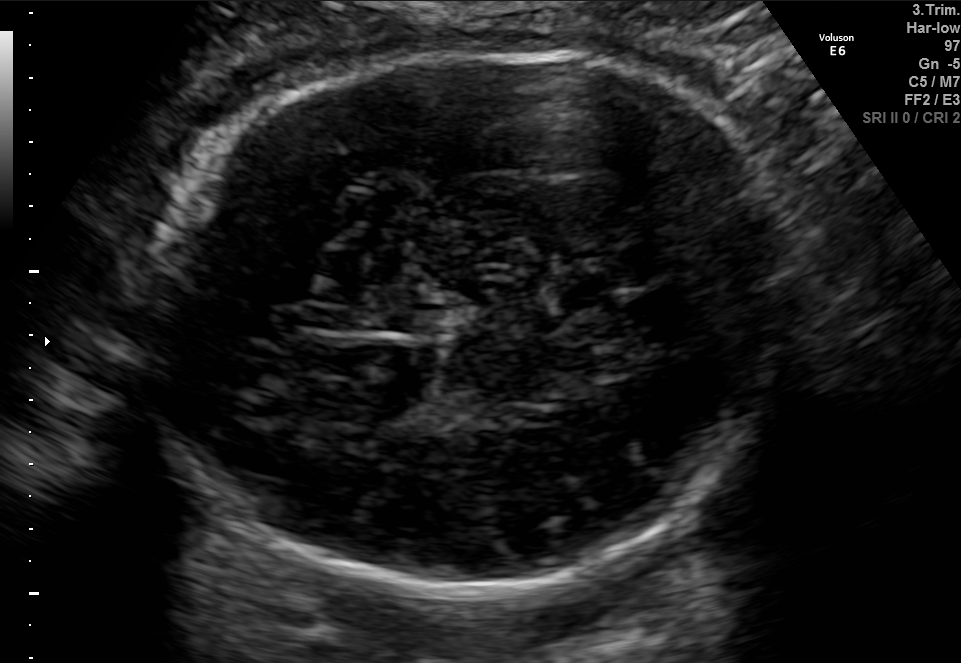
Fetal brain, trans-thalamic plane. Where is the fetal head?

Head bounding box: [158,49,797,592]